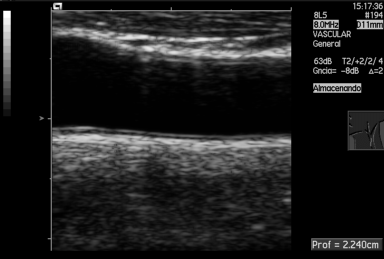
This is a 2D ultrasound frame. Does it show fetal abdomen, fetal brain, fetal femur, fetal thorax, maternal cervix, or other? If it's fetal brain and one of the three standard brain planes (trans-thalamic, trans-cerebellum, trans-ventricular), name which.

Other